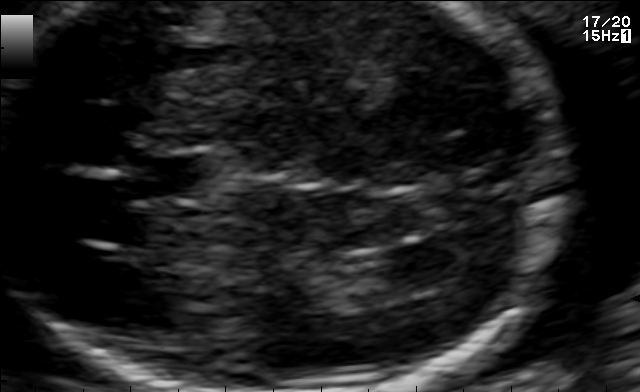
Fetal brain, trans-ventricular plane. Where is the lateral ventricle?

Lateral ventricle bounding box: [374,231,477,298]